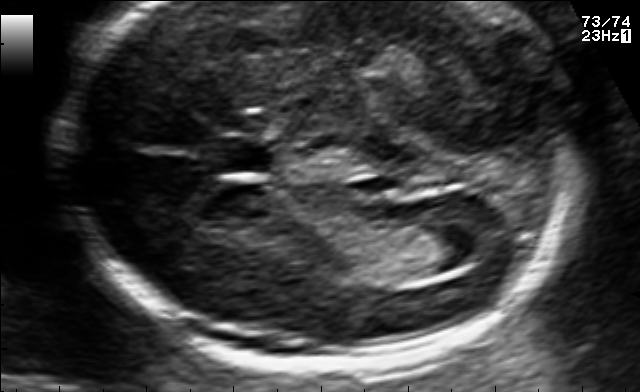
Fetal brain, trans-ventricular plane. Where is the lateral ventricle?

Lateral ventricle bounding box: [423,206,514,273]